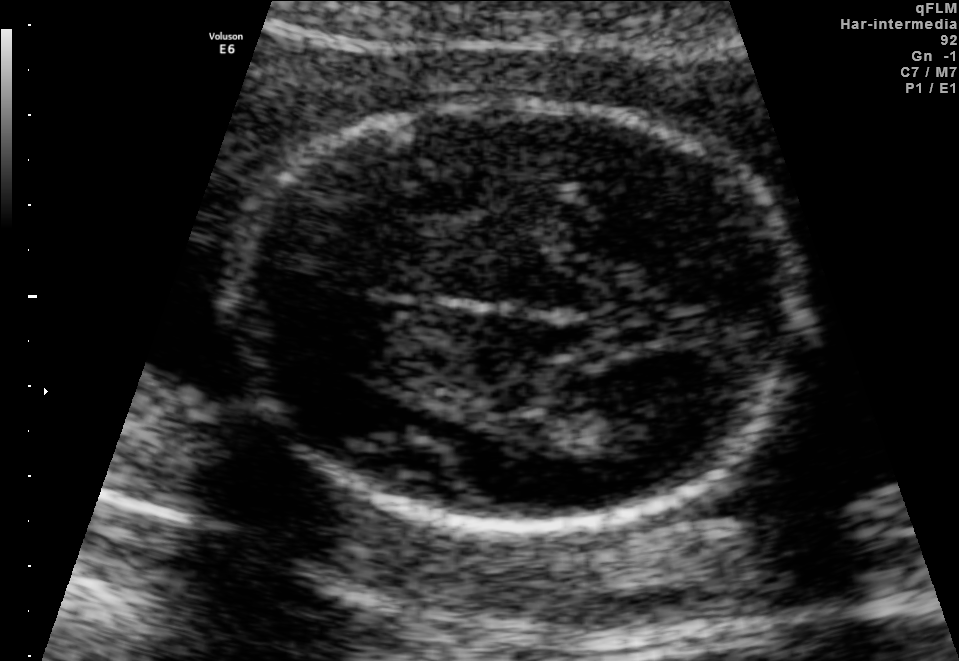
Fetal brain, trans-thalamic plane. Give [x1,y1,x2,y2] bounding boxes for each visible structure among: fetal head, CSP, LV.

Head: [231,98,802,527]
Lateral ventricle: [575,395,690,463]